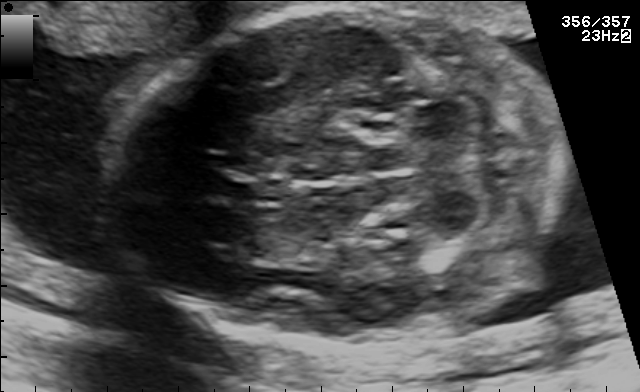
In this fetal brain, trans-cerebellum plane, give bounding boxes for the head outline, cavum septum pellucidum (CSP), and lateral ventricle (LV), where visible.

Head: [108,11,564,339]
CSP: [227,176,282,206]